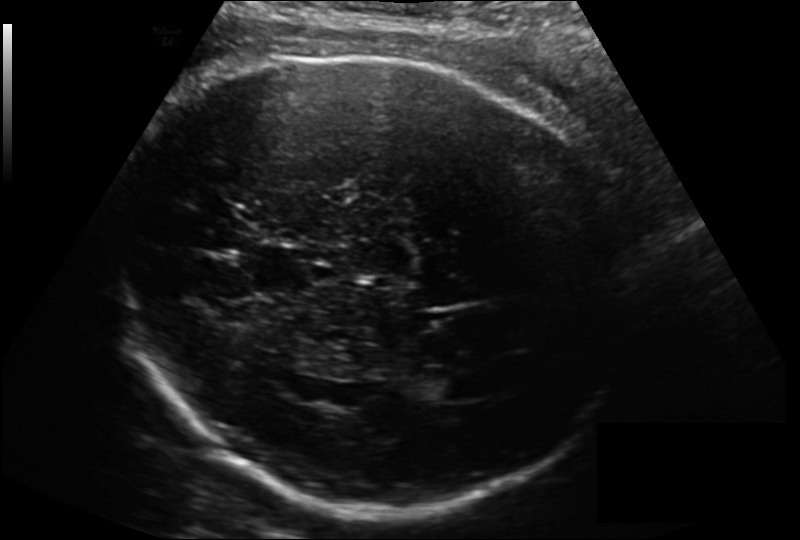
In this fetal head ultrasound, give bounding boxes for the head outline, cavum septum pellucidum (CSP), and lateral ventricle (LV), where visible. Image width: 159.6 mm.

Head: [113,55,635,507]
Lateral ventricle: [423,376,475,401]